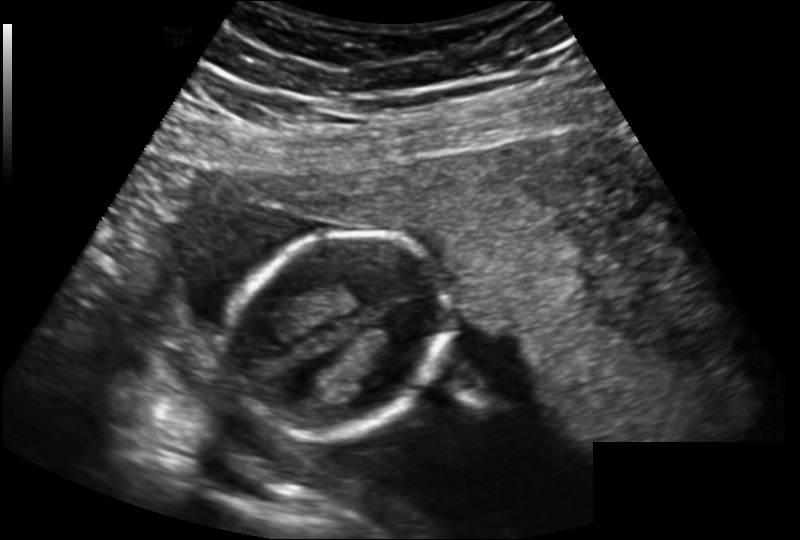
Estimate the fetal head circumference from this 2D ultrasound.

Head circumference: 125.2 mm (image width 146.2 mm).